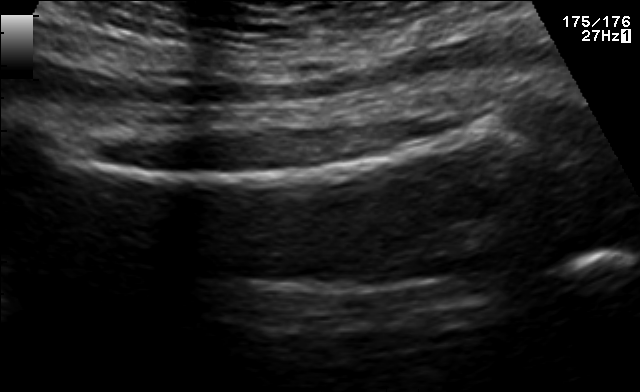
Which standard ultrasound plane is shown: fetal abdomen, fetal brain, fetal femur, fetal thorax, maternal cervix, or other? If it's fetal brain and one of the three standard brain planes (trans-thalamic, trans-cerebellum, trans-ventricular), name which.

Fetal femur